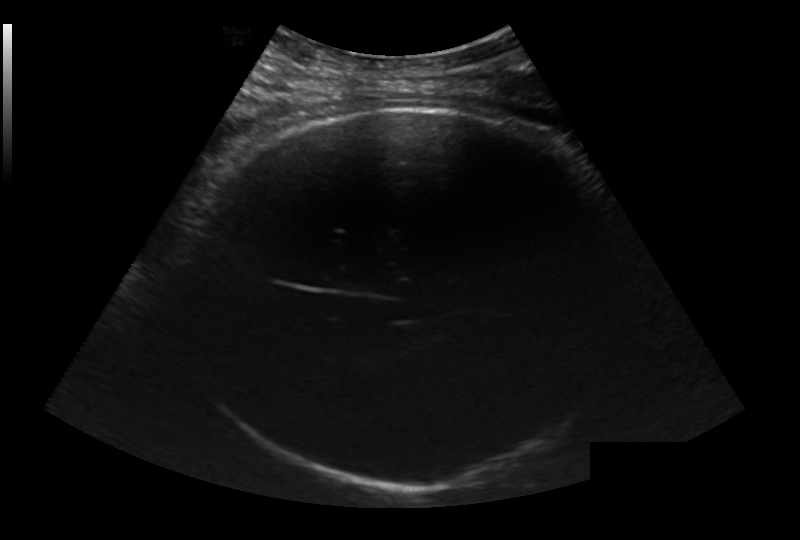
Fetal head ultrasound. Image width: 188.6 mm. Where is the fetal head?

Head bounding box: [189,105,619,489]